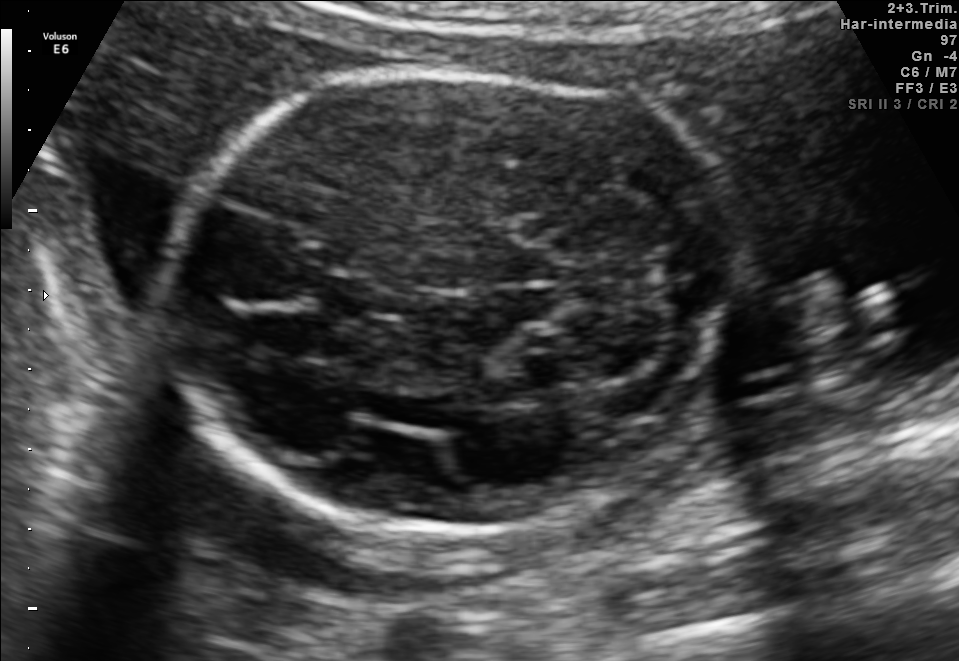
Fetal brain, trans-cerebellum plane. Locate the cavum septum pellucidum.

CSP: [321,271,390,317]